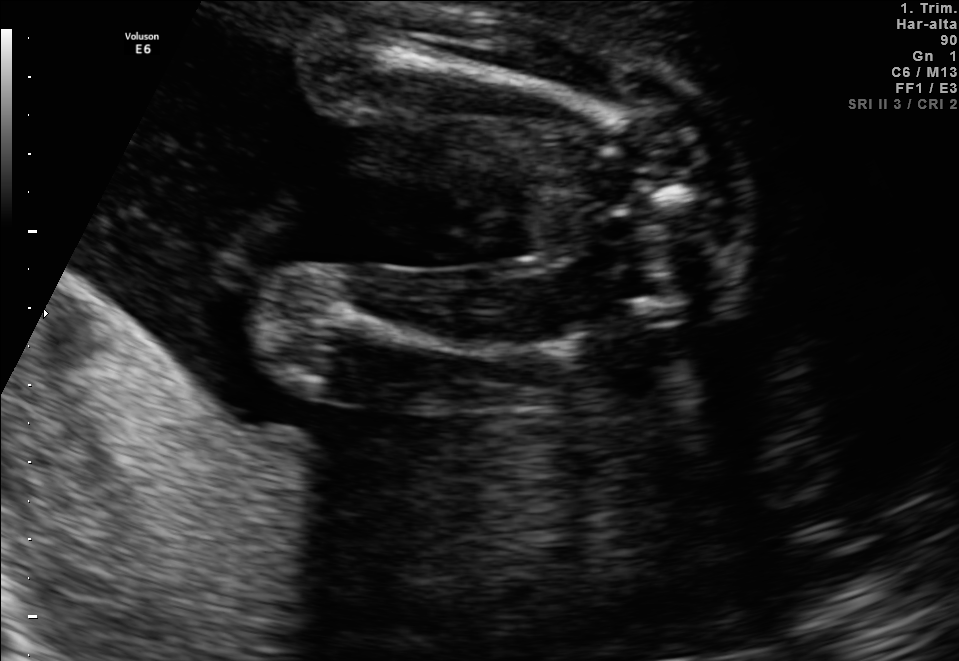
Which standard ultrasound plane is shown: fetal abdomen, fetal brain, fetal femur, fetal thorax, maternal cervix, or other? If it's fetal brain and one of the three standard brain planes (trans-thalamic, trans-cerebellum, trans-ventricular), name which.

Fetal femur